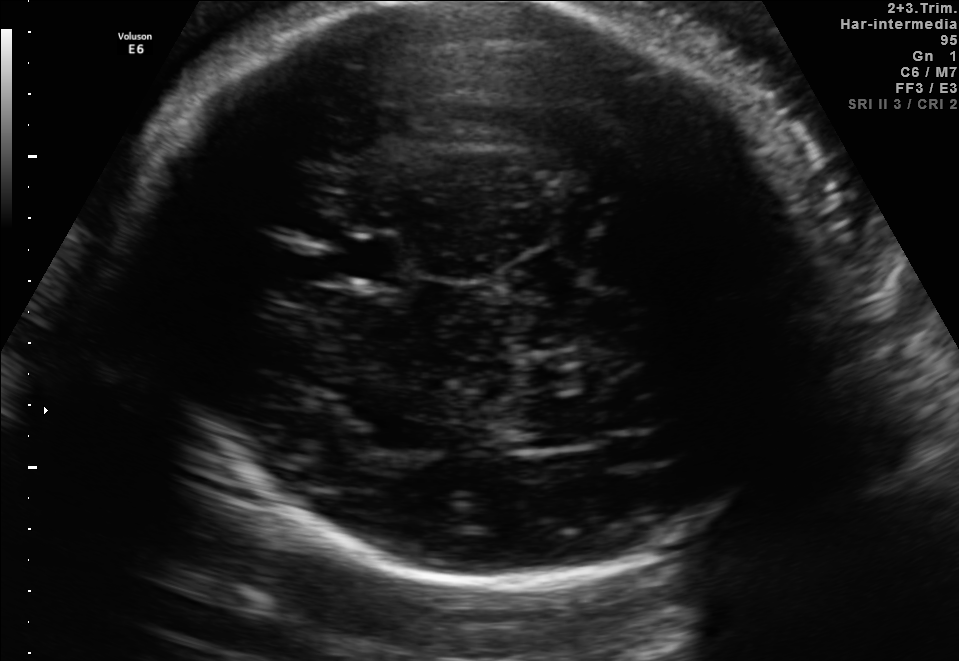
Fetal brain, trans-thalamic plane. Where is the cavum septum pellucidum?

CSP bounding box: [325,233,403,287]